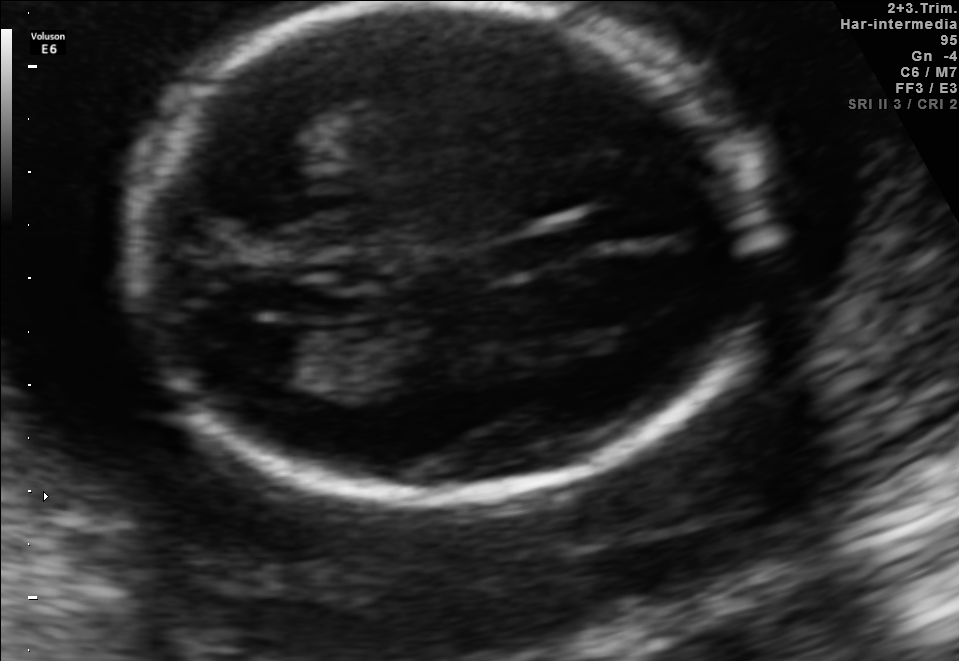
In this fetal brain, trans-ventricular plane, give the bounding box of the fetal head.

[109,4,788,507]